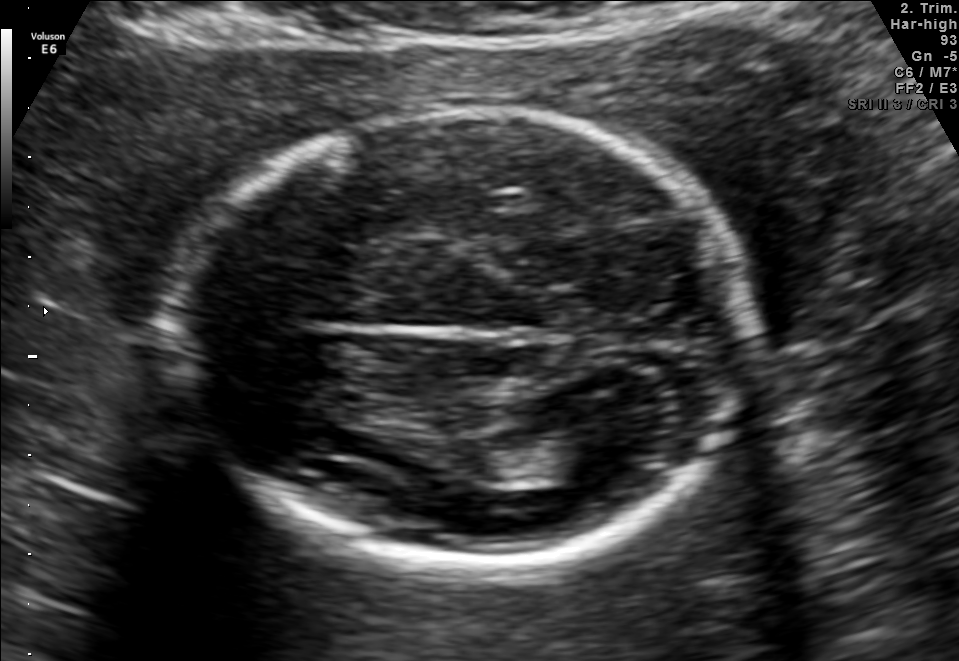
In this fetal brain, trans-thalamic plane, give bounding boxes for the head outline, cavum septum pellucidum (CSP), and lateral ventricle (LV), where visible.

Head: [171,107,752,564]
Lateral ventricle: [520,427,635,489]